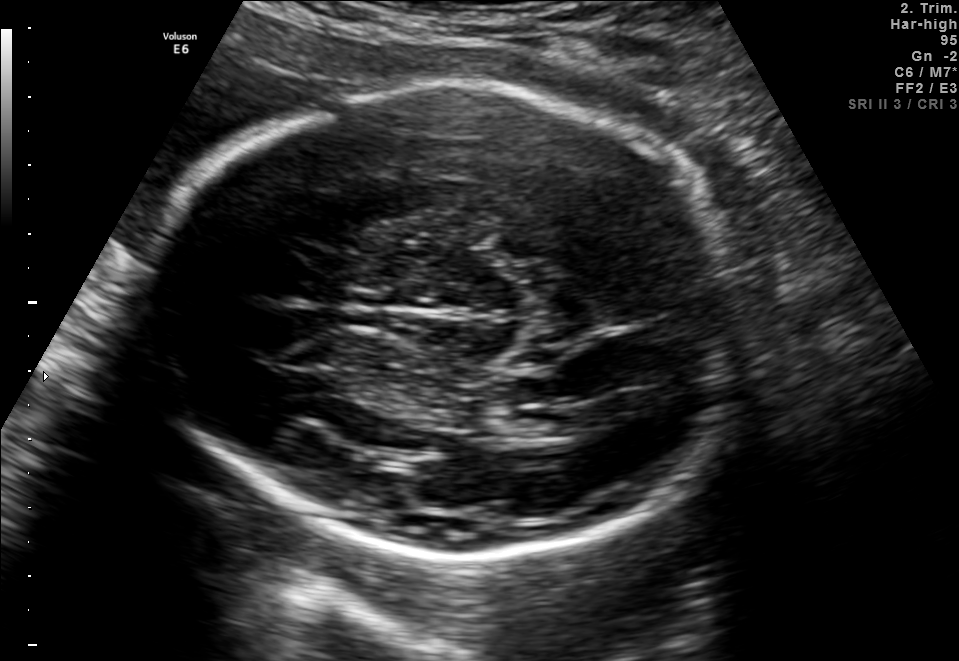
Classify this ultrasound image as one of these — fetal abdomen, fetal brain, fetal femur, fetal thorax, maternal cervix, or other. If it's fetal brain and one of the three standard brain planes (trans-thalamic, trans-cerebellum, trans-ventricular), name which.

Fetal brain (trans-thalamic plane)